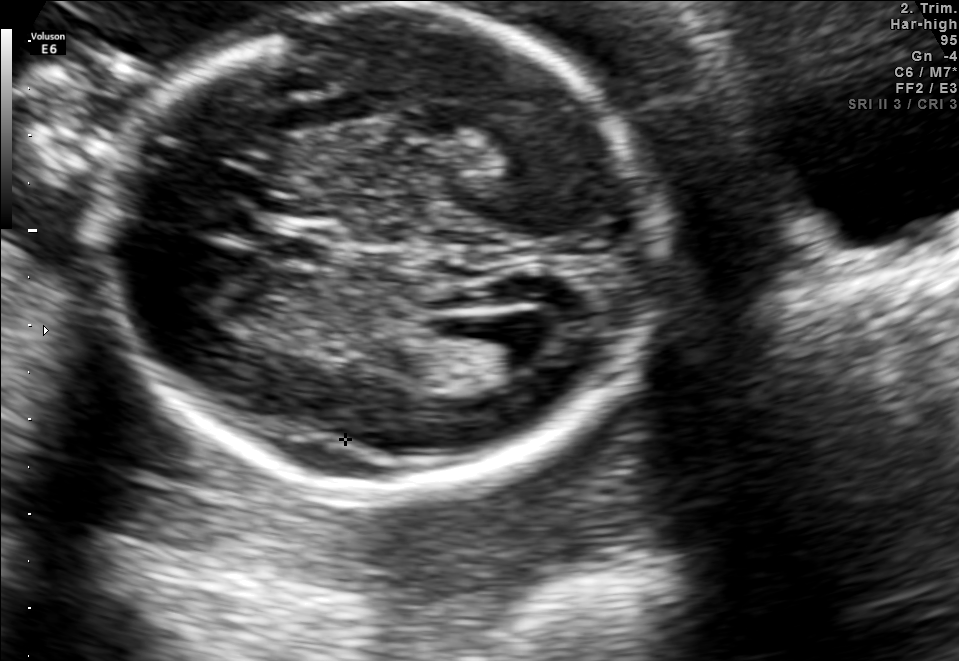
Fetal brain, trans-ventricular plane. Give [x1,y1,x2,y2] bounding boxes for each visible structure among: fetal head, CSP, LV.

Head: [96,4,673,499]
CSP: [276,232,332,267]
Lateral ventricle: [465,300,565,382]